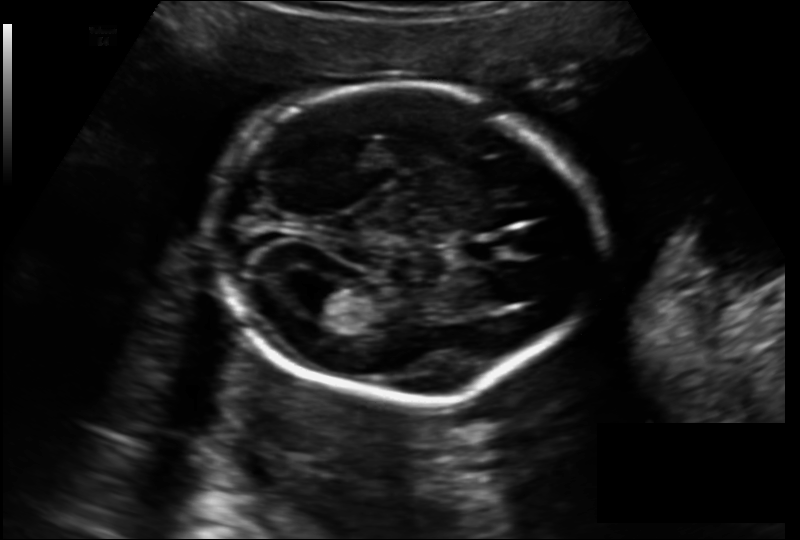
Estimate the fetal head circumference from this 2D ultrasound.

Head circumference: 180.6 mm (image width 125.9 mm).